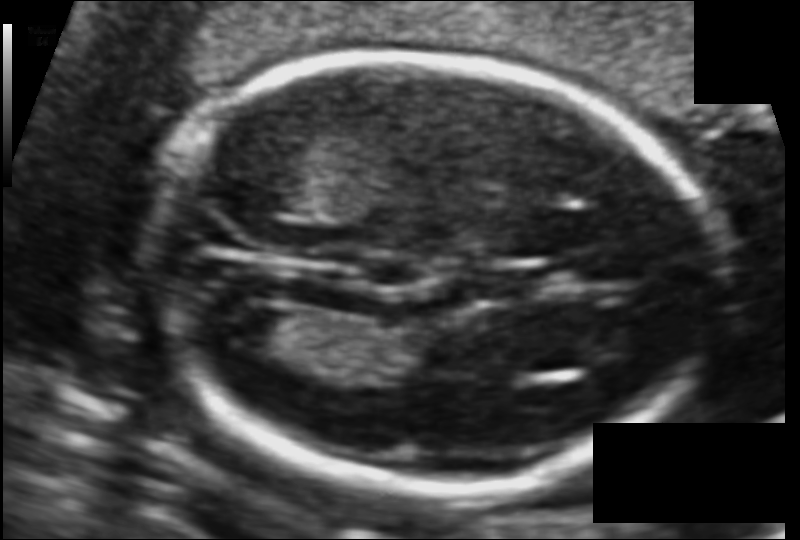
Fetal head ultrasound. Image width: 75.8 mm. Locate the fetal head and, if visible, the cavum septum pellucidum (CSP) and lateral ventricle (LV). Give bounding boxes as [x1,y1,x2,y2].

Head: [150,52,715,488]
Lateral ventricle: [212,298,300,360]